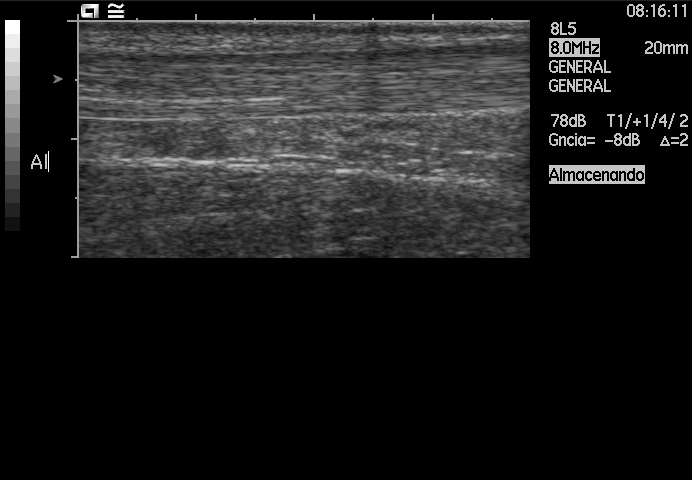
Classify this ultrasound image as one of these — fetal abdomen, fetal brain, fetal femur, fetal thorax, maternal cervix, or other. If it's fetal brain and one of the three standard brain planes (trans-thalamic, trans-cerebellum, trans-ventricular), name which.

Other